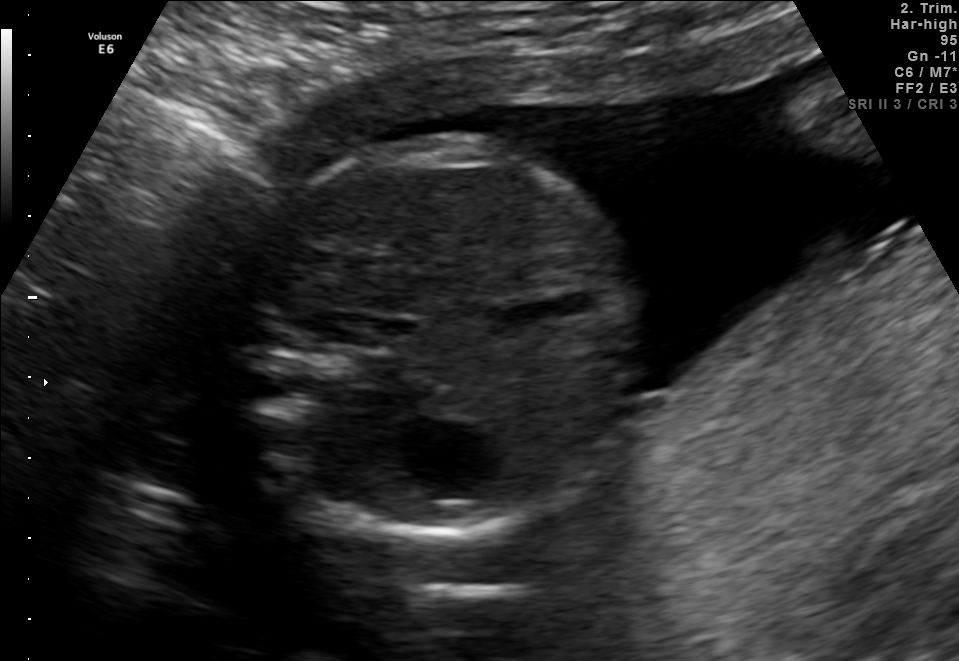
Classify this ultrasound image as one of these — fetal abdomen, fetal brain, fetal femur, fetal thorax, maternal cervix, or other. If it's fetal brain and one of the three standard brain planes (trans-thalamic, trans-cerebellum, trans-ventricular), name which.

Fetal abdomen